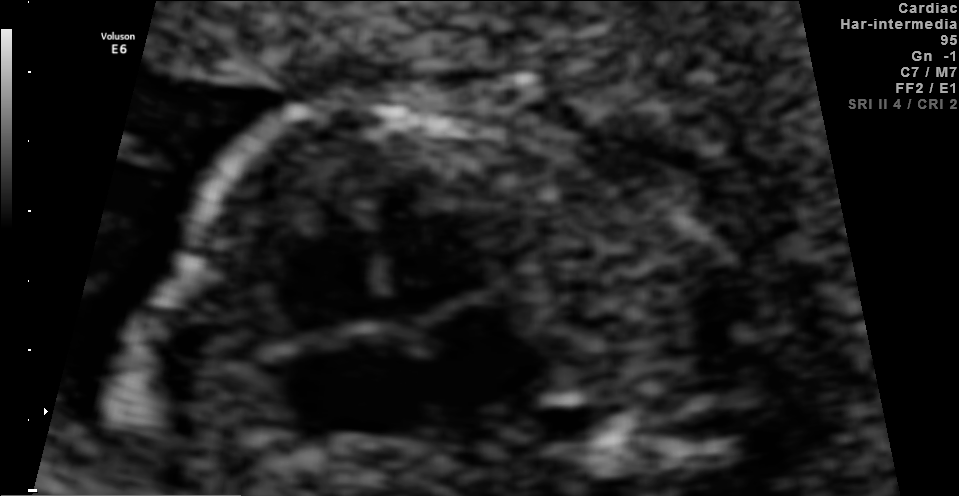
Identify the standard plane in this ultrasound image: fetal abdomen, fetal brain, fetal femur, fetal thorax, maternal cervix, or other. If it's fetal brain and one of the three standard brain planes (trans-thalamic, trans-cerebellum, trans-ventricular), name which.

Fetal thorax